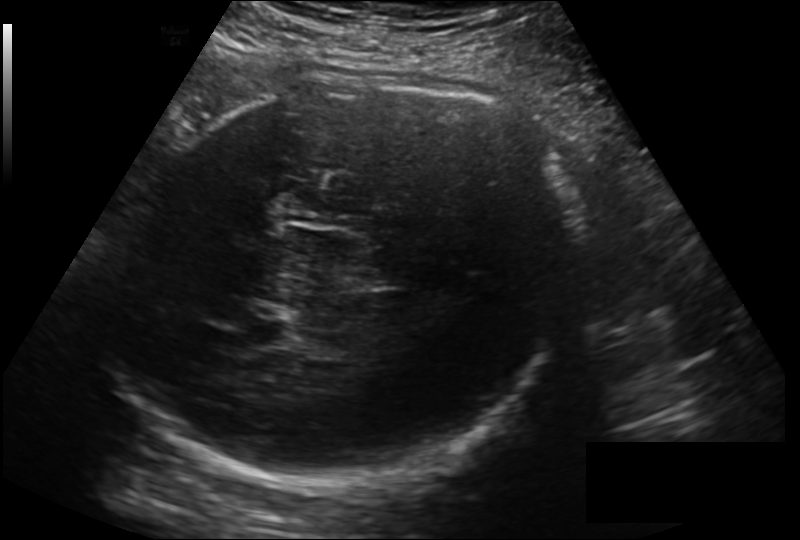
In this fetal head ultrasound, give the bounding box of the fetal head. Image width: 168.5 mm.

[118,74,576,485]